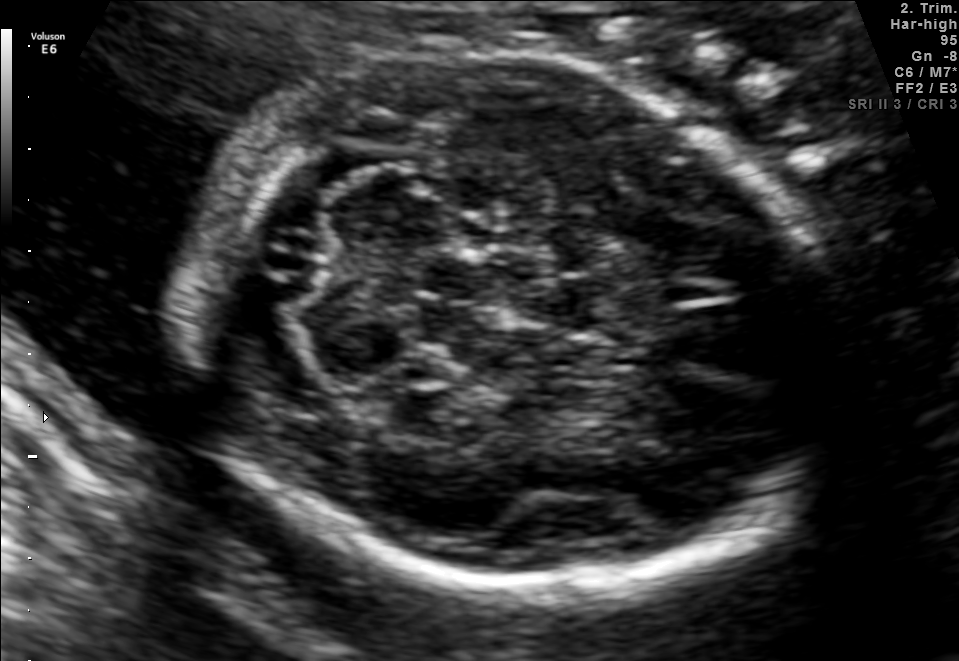
Identify the standard plane in this ultrasound image: fetal abdomen, fetal brain, fetal femur, fetal thorax, maternal cervix, or other. If it's fetal brain and one of the three standard brain planes (trans-thalamic, trans-cerebellum, trans-ventricular), name which.

Fetal brain (trans-cerebellum plane)